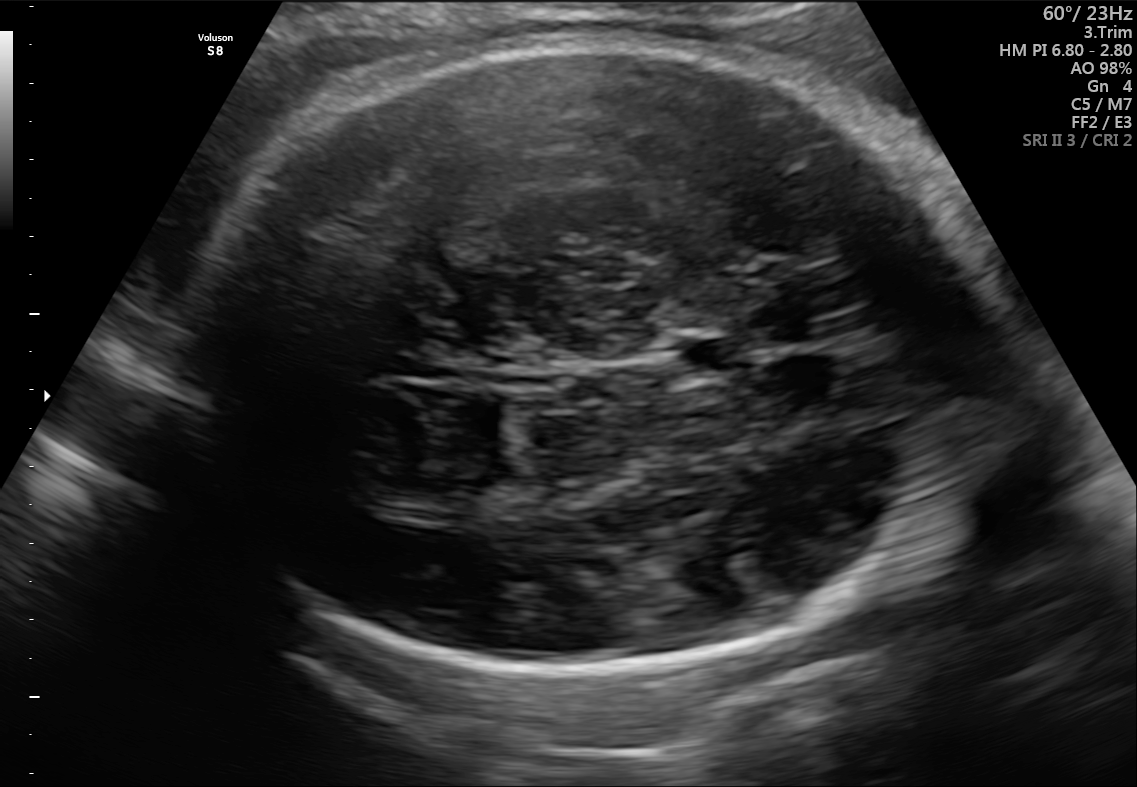
In this fetal brain, trans-thalamic plane, give bounding boxes for the head outline, cavum septum pellucidum (CSP), and lateral ventricle (LV), where visible.

Head: [194,40,992,685]
CSP: [674,334,747,379]